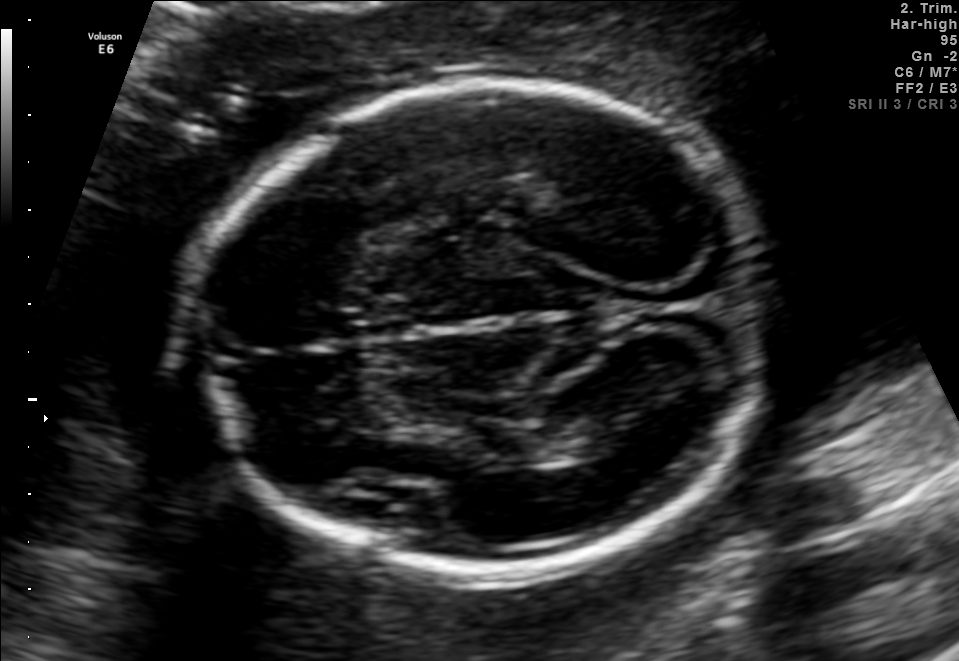
In this fetal brain, trans-thalamic plane, give bounding boxes for the head outline, cavum septum pellucidum (CSP), and lateral ventricle (LV), where visible.

Head: [194,82,777,563]
Lateral ventricle: [532,408,640,468]